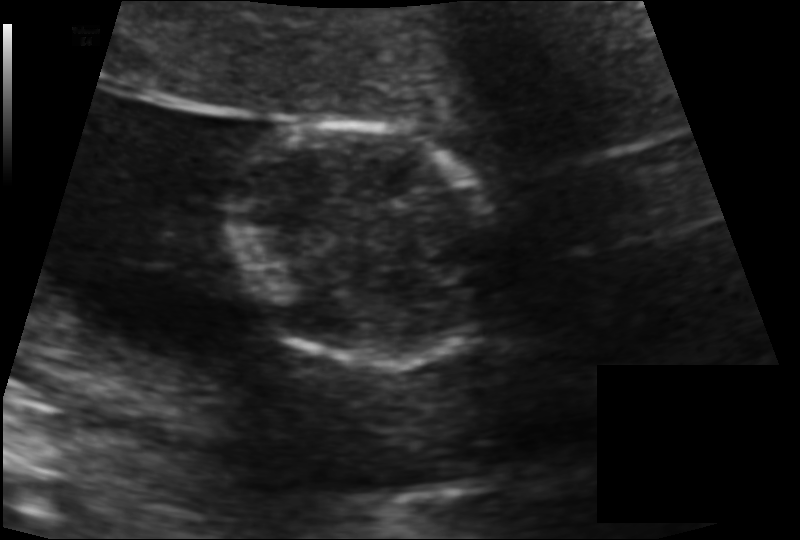
What is the fetal head circumference? Image width is 91.8 mm.

96.8 mm